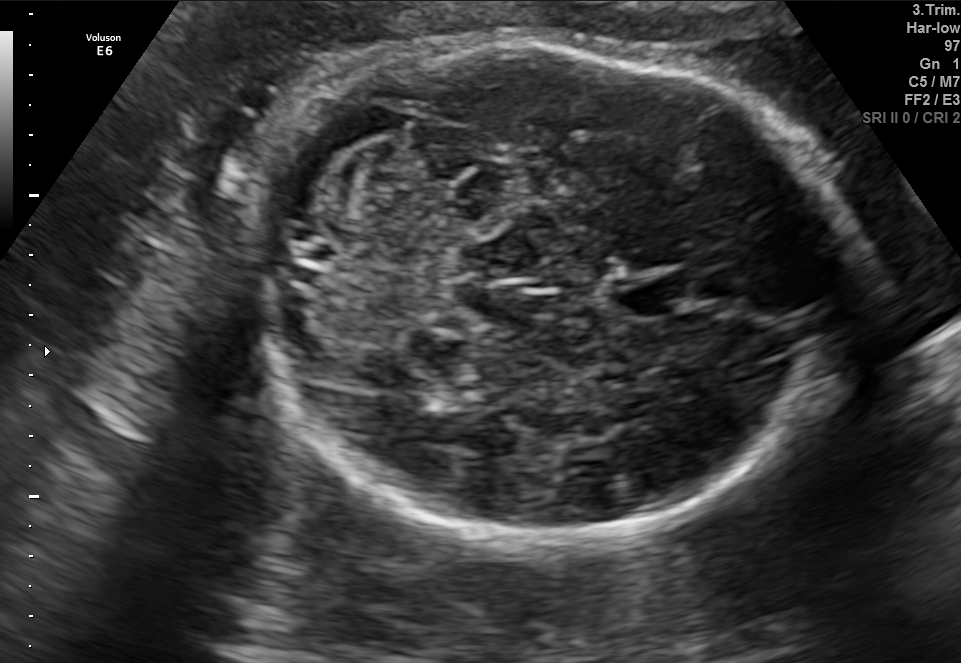
Fetal brain, trans-cerebellum plane. Where is the fetal head?

Head bounding box: [250,42,848,543]